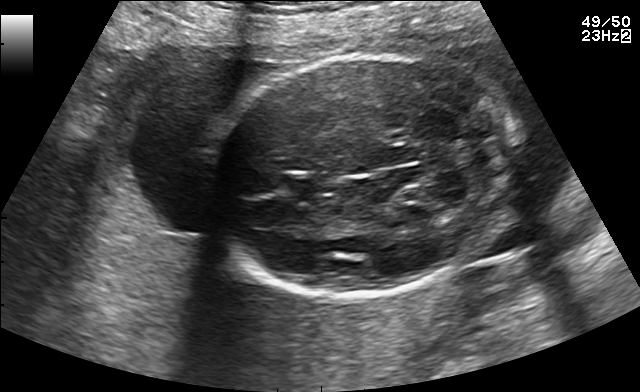
In this fetal brain, trans-cerebellum plane, give the bounding box of the fetal head.

[208,53,517,295]